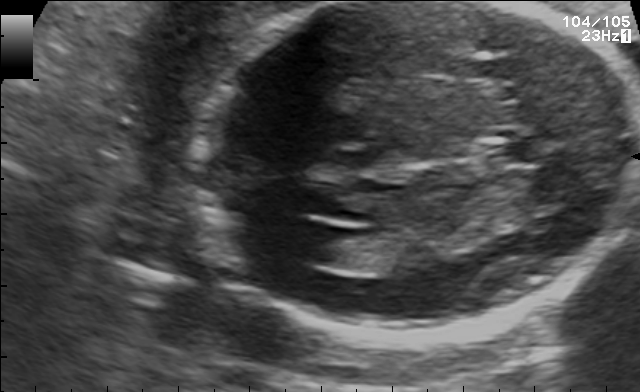
In this fetal brain, trans-ventricular plane, give the bounding box of the lateral ventricle.

[278,215,349,268]